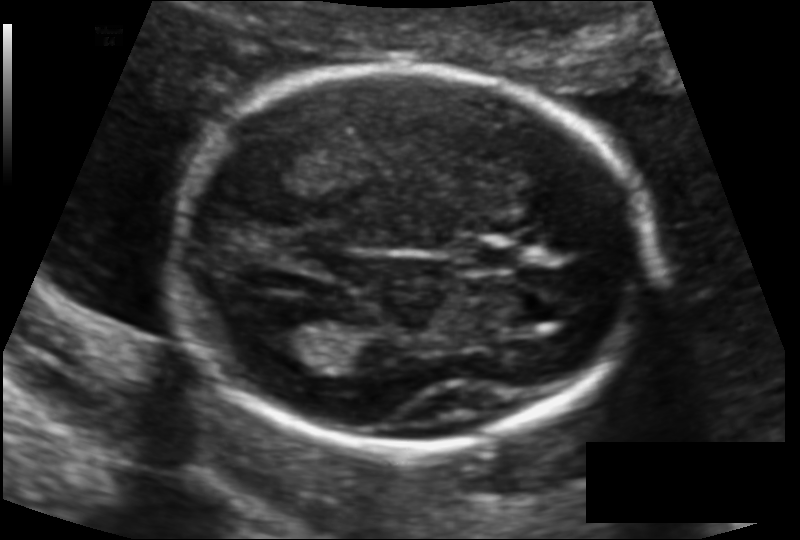
Estimate the fetal head circumference from this 2D ultrasound. Image width: 93.3 mm.

Head circumference: 162.2 mm.